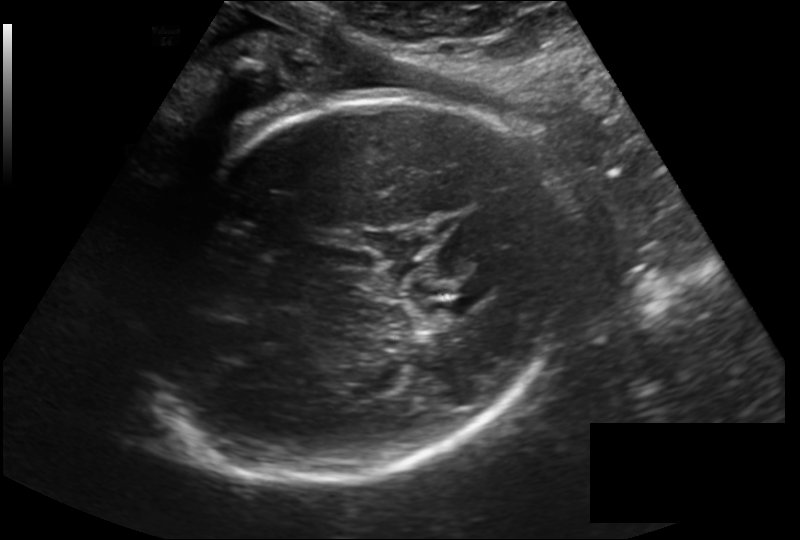
In this fetal head ultrasound, give the bounding box of the fetal head. Image width: 175.4 mm.

[124,96,574,484]